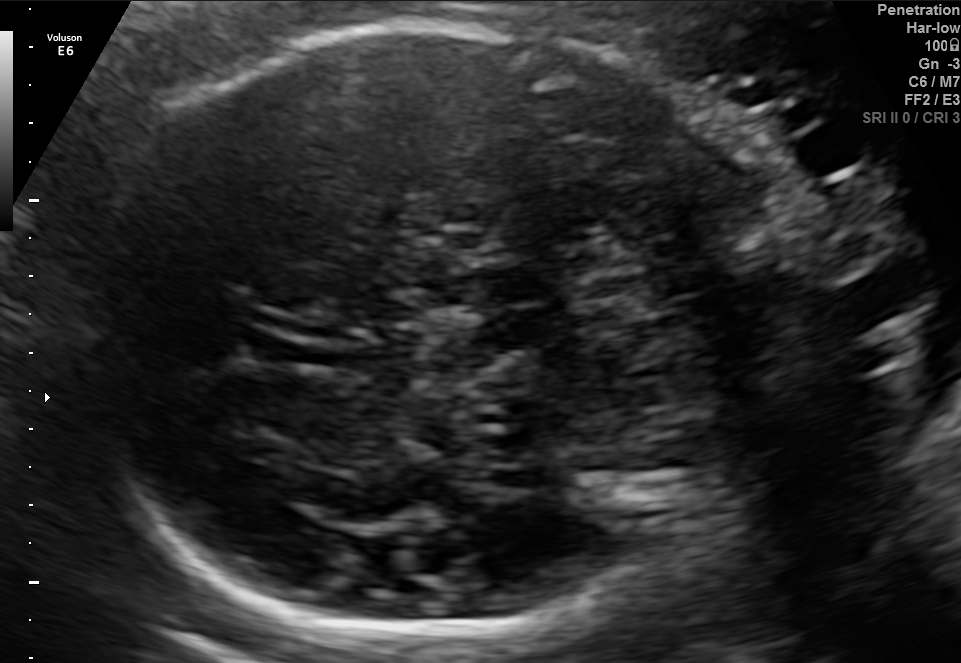
Fetal brain, trans-thalamic plane. Give [x1,y1,x2,y2] bounding boxes for each visible structure among: fetal head, CSP, LV.

Head: [74,25,775,640]